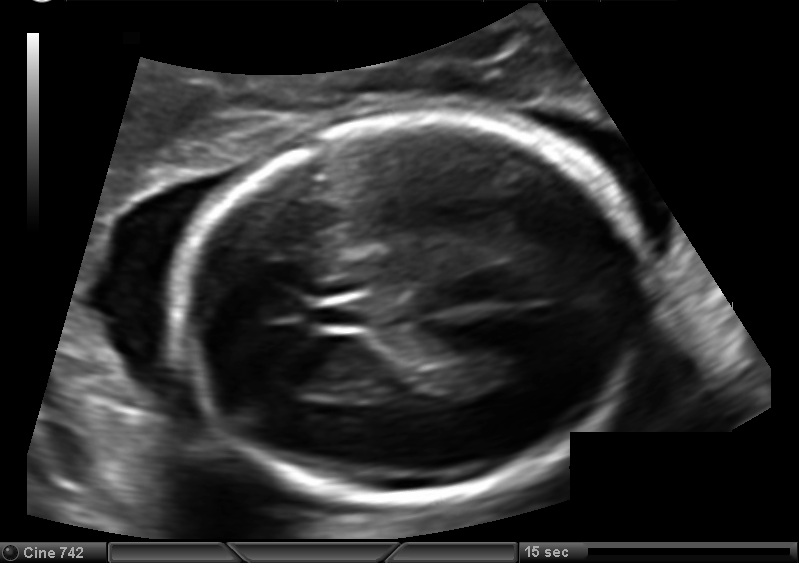
In this fetal head ultrasound, give bounding boxes for the head outline, cavum septum pellucidum (CSP), and lateral ventricle (LV), where visible. Image width: 101.4 mm.

Head: [178,114,636,502]
CSP: [313,297,372,332]
Lateral ventricle: [465,339,536,392]